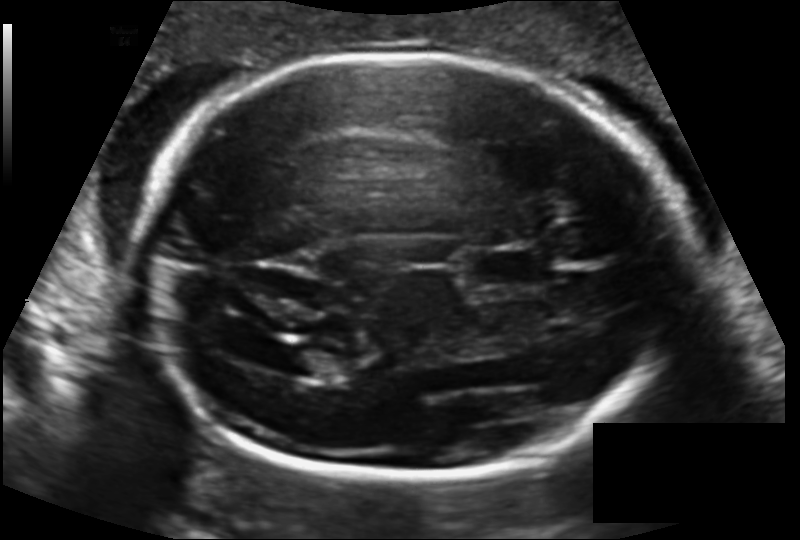
Fetal head ultrasound. Image width: 112.0 mm. Locate the fetal head and, if visible, the cavum septum pellucidum (CSP) and lateral ventricle (LV). Give bounding boxes as [x1,y1,x2,y2].

Head: [135,53,682,479]
CSP: [467,243,551,294]
Lateral ventricle: [280,343,341,380]